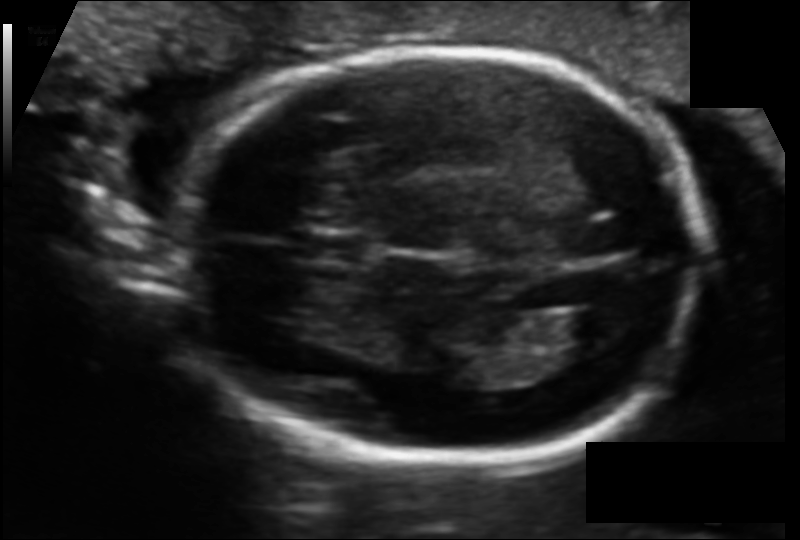
In this fetal head ultrasound, give the bounding box of the fetal head. Image width: 86.3 mm.

[173,50,709,467]